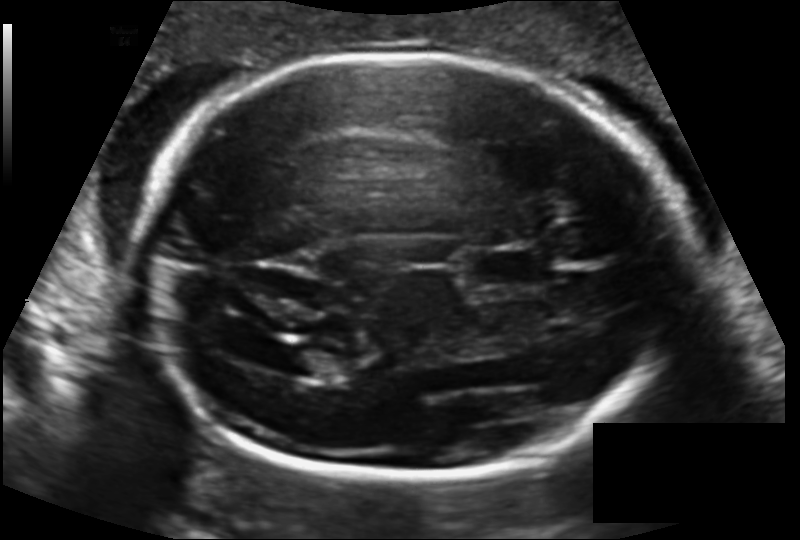
Fetal head ultrasound. Image width: 112.0 mm. Where is the fetal head?

Head bounding box: [135,53,682,479]